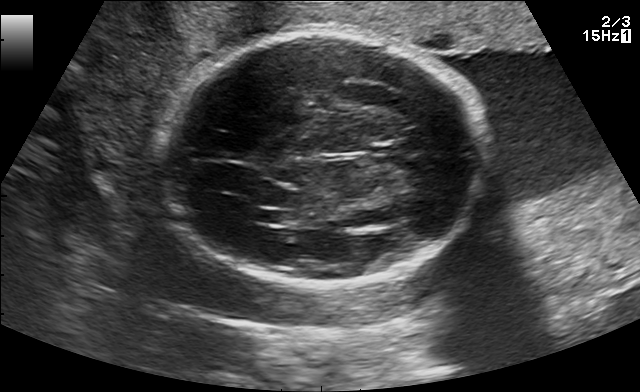
In this fetal brain, trans-thalamic plane, give bounding boxes for the head outline, cavum septum pellucidum (CSP), and lateral ventricle (LV), where visible.

Head: [160,34,484,285]
Lateral ventricle: [256,209,295,225]